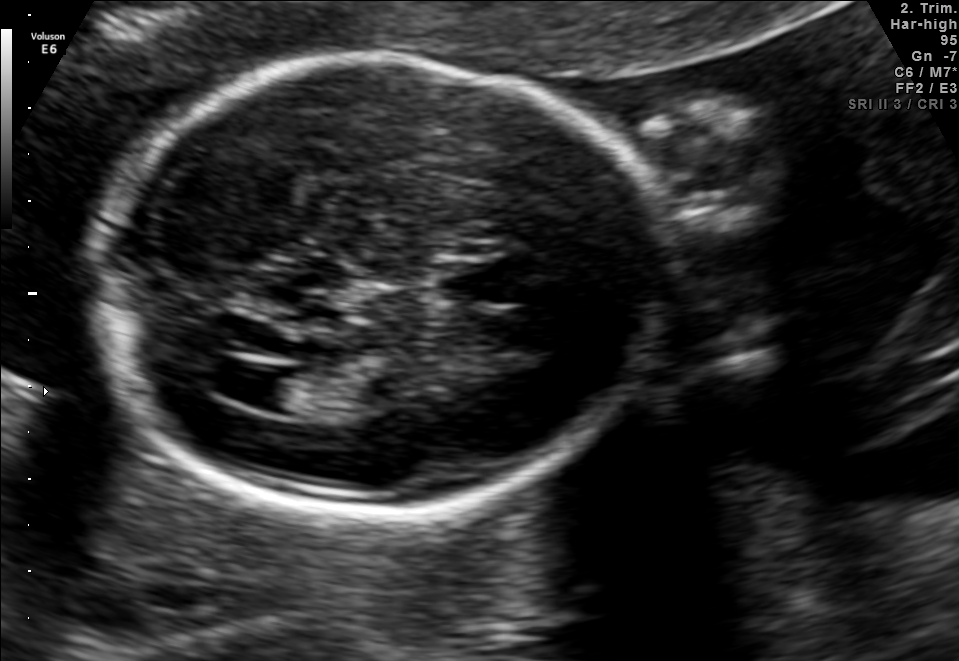
Fetal brain, trans-ventricular plane. Where is the cavum septum pellucidum?

CSP bounding box: [426,261,527,303]